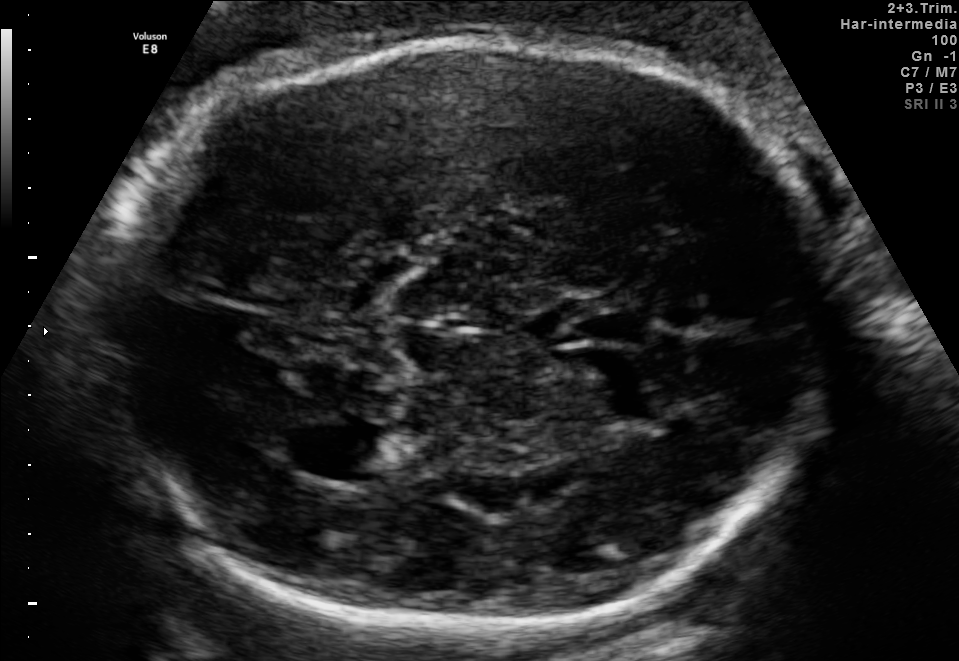
In this fetal brain, trans-thalamic plane, give the bounding box of the lateral ventricle.

[312,423,421,481]